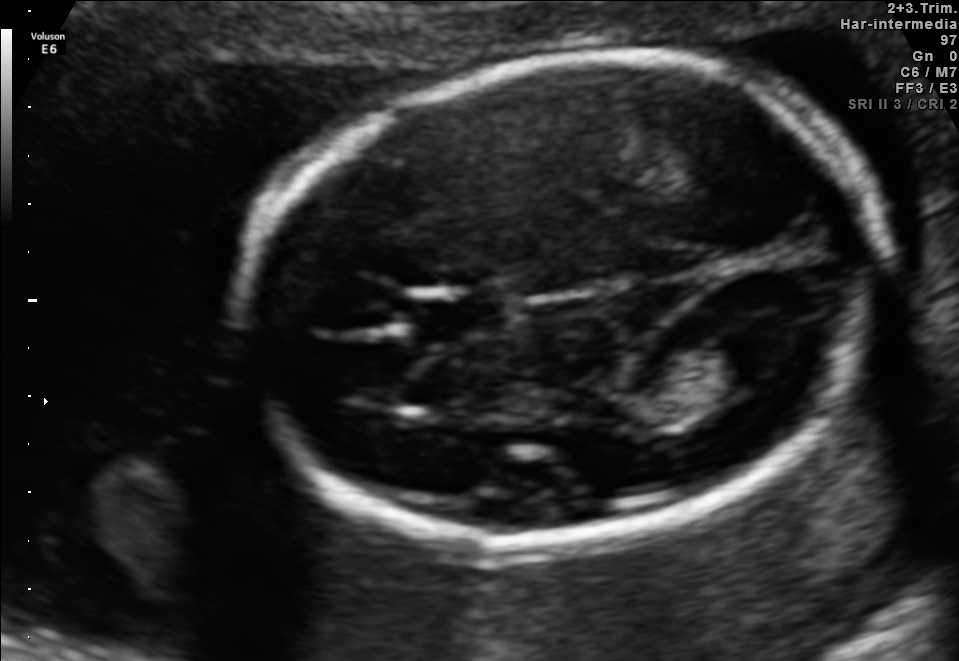
Identify the standard plane in this ultrasound image: fetal abdomen, fetal brain, fetal femur, fetal thorax, maternal cervix, or other. If it's fetal brain and one of the three standard brain planes (trans-thalamic, trans-cerebellum, trans-ventricular), name which.

Fetal brain (trans-ventricular plane)